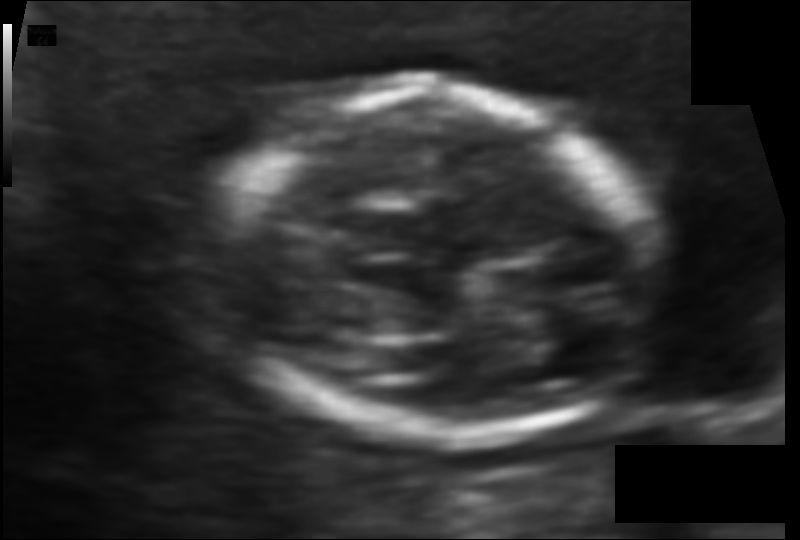
Measure the fetal head circumference shown in this ultrasound image. Image width: 66.1 mm.

Head circumference: 103.7 mm.